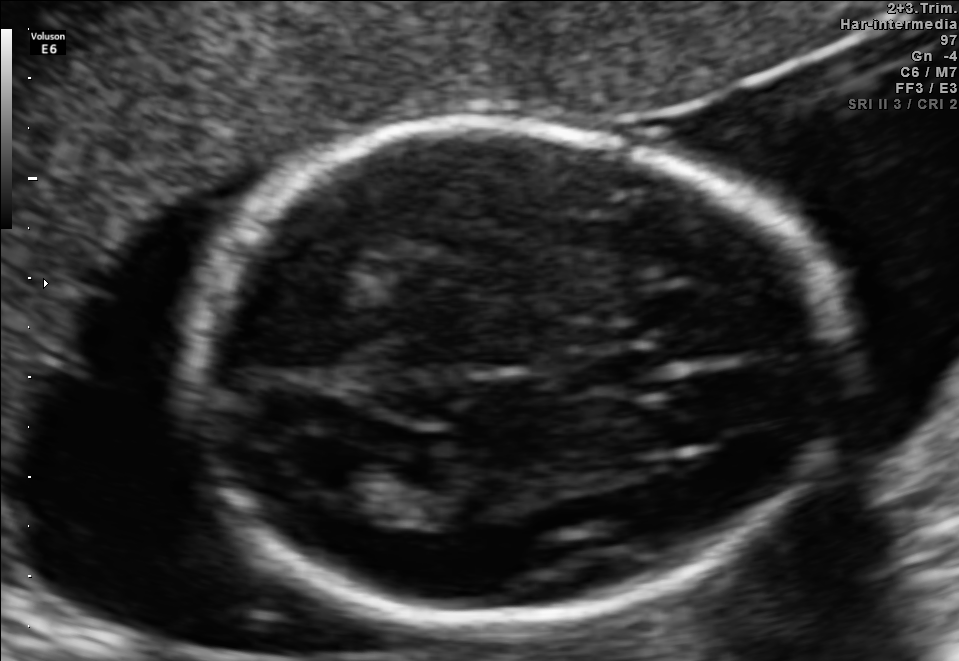
Fetal brain, trans-ventricular plane. Where is the lateral ventricle?

Lateral ventricle bounding box: [283,433,381,501]